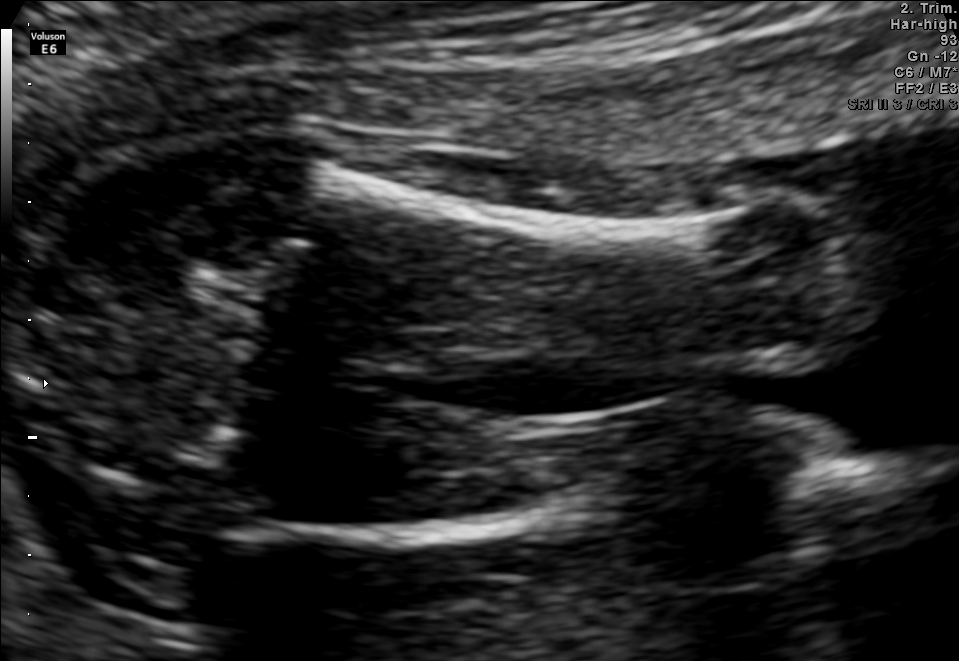
Which standard ultrasound plane is shown: fetal abdomen, fetal brain, fetal femur, fetal thorax, maternal cervix, or other? If it's fetal brain and one of the three standard brain planes (trans-thalamic, trans-cerebellum, trans-ventricular), name which.

Fetal femur